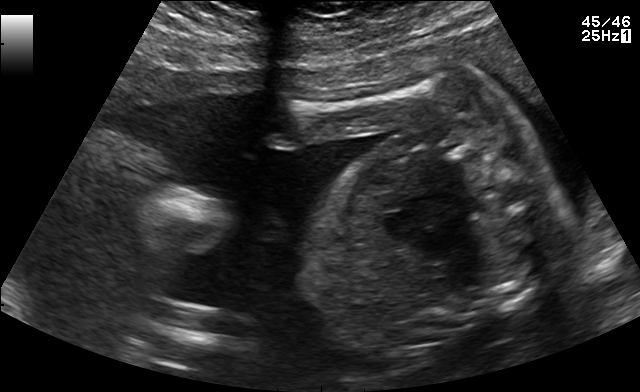
Which standard ultrasound plane is shown: fetal abdomen, fetal brain, fetal femur, fetal thorax, maternal cervix, or other? If it's fetal brain and one of the three standard brain planes (trans-thalamic, trans-cerebellum, trans-ventricular), name which.

Other